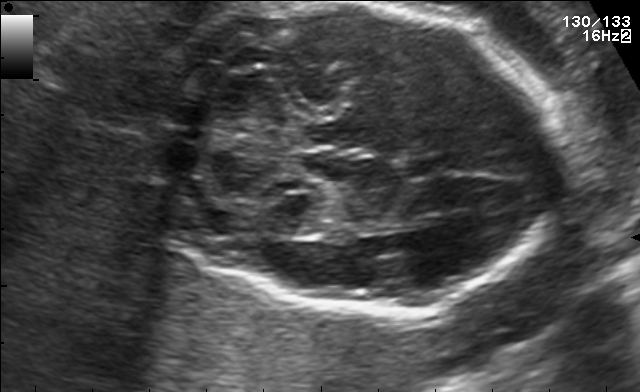
Identify the standard plane in this ultrasound image: fetal abdomen, fetal brain, fetal femur, fetal thorax, maternal cervix, or other. If it's fetal brain and one of the three standard brain planes (trans-thalamic, trans-cerebellum, trans-ventricular), name which.

Fetal brain (trans-cerebellum plane)